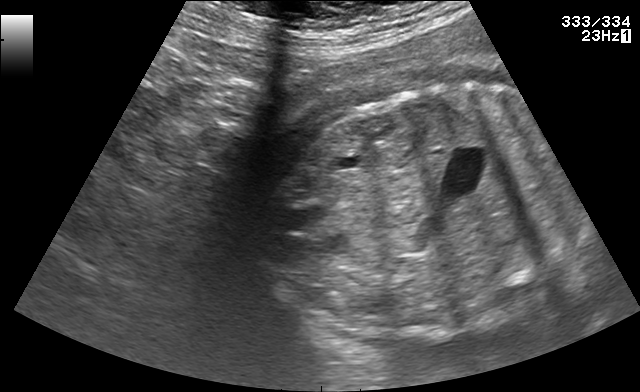
Identify the standard plane in this ultrasound image: fetal abdomen, fetal brain, fetal femur, fetal thorax, maternal cervix, or other. If it's fetal brain and one of the three standard brain planes (trans-thalamic, trans-cerebellum, trans-ventricular), name which.

Other